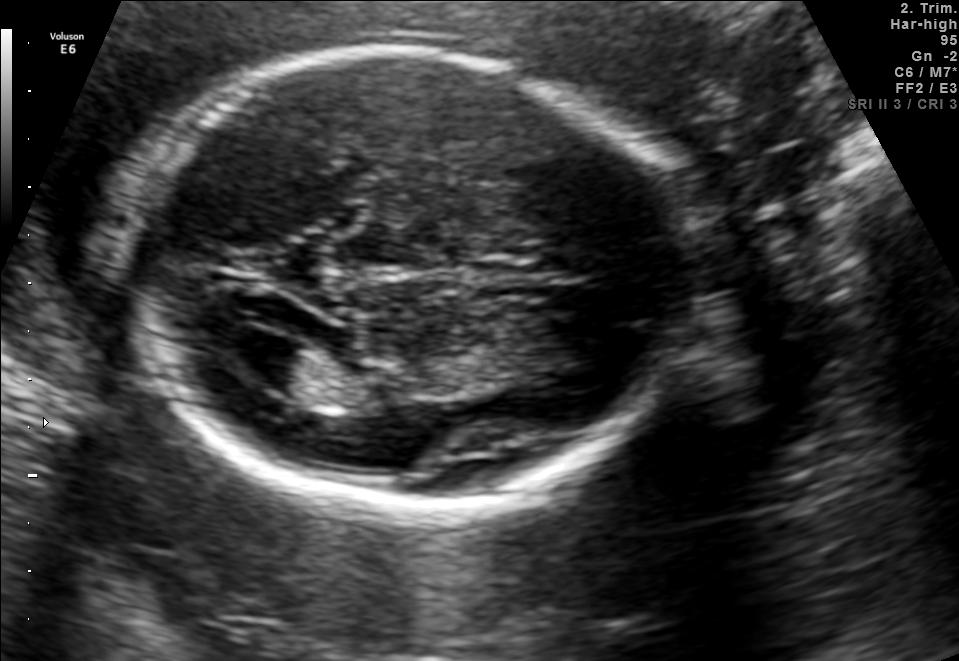
Fetal brain, trans-ventricular plane. Locate the fetal head and, if visible, the cavum septum pellucidum (CSP) and lateral ventricle (LV). Give bounding boxes as [x1,y1,x2,y2].

Head: [115,40,704,521]
CSP: [470,264,553,300]
Lateral ventricle: [210,311,309,395]